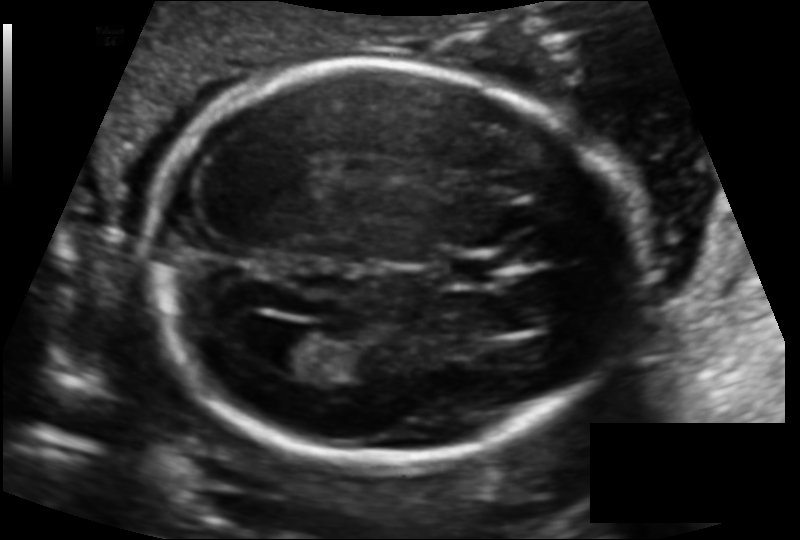
Measure the fetal head circumference shown in this ultrasound image. Image width: 100.1 mm.

Head circumference: 181.6 mm.